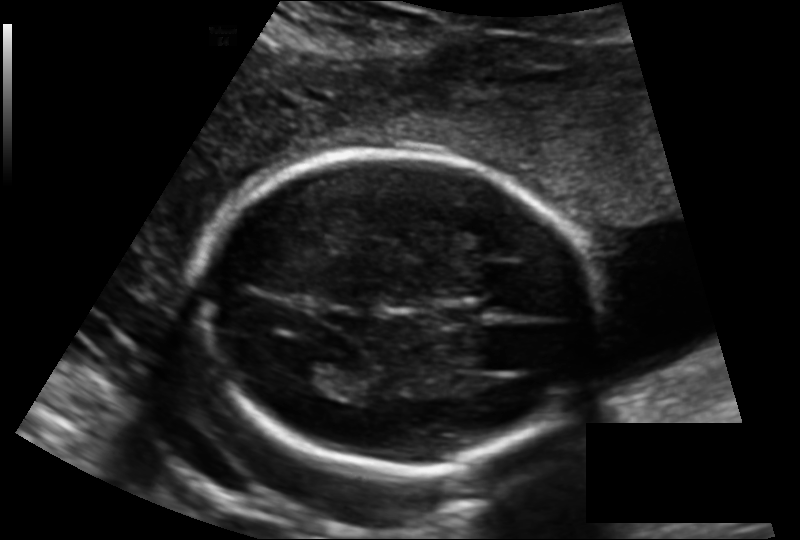
Fetal head ultrasound. Image width: 114.7 mm. Where is the lateral ventricle?

Lateral ventricle bounding box: [286,350,354,399]